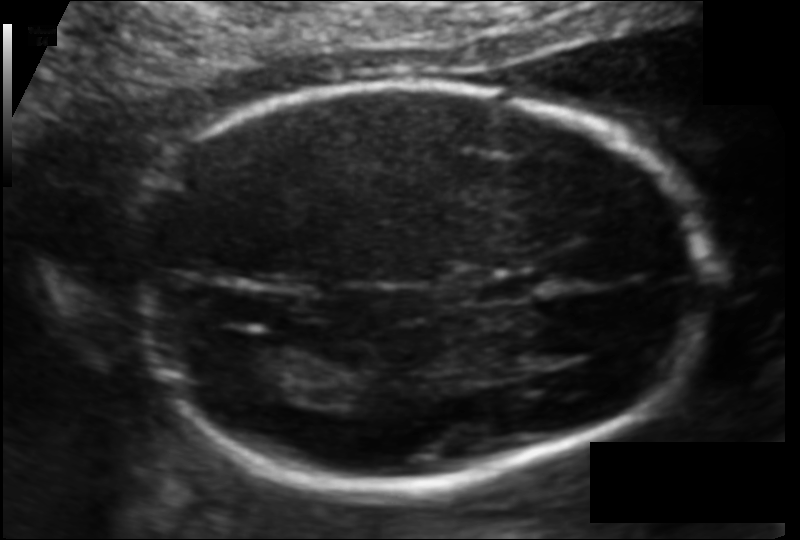
In this fetal head ultrasound, give the bounding box of the cavum septum pellucidum. Image width: 87.4 mm.

[477,268,547,307]